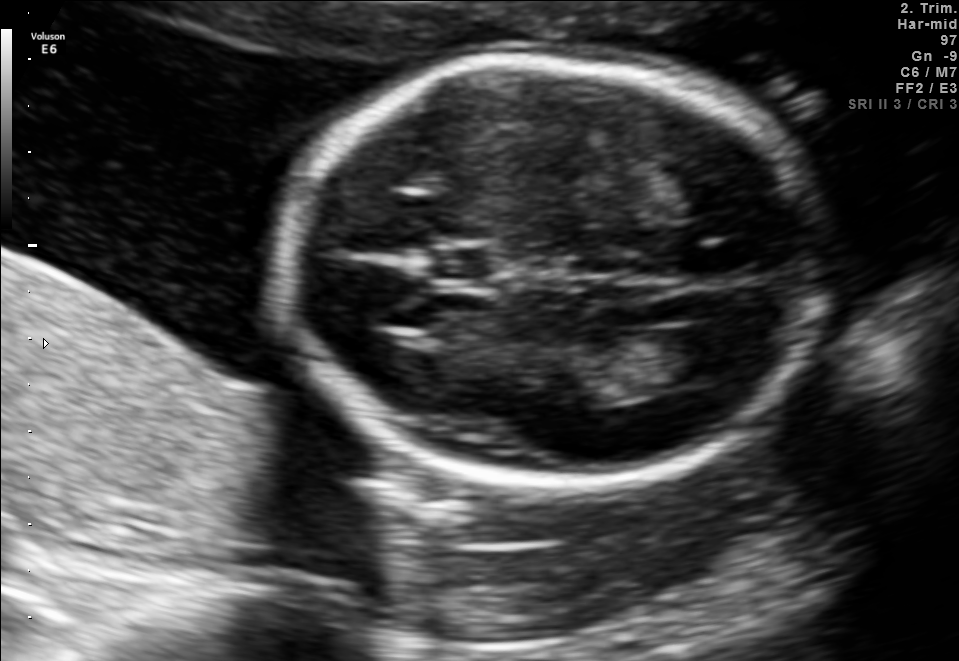
Fetal brain, trans-ventricular plane. Where is the fetal head?

Head bounding box: [268,50,843,495]